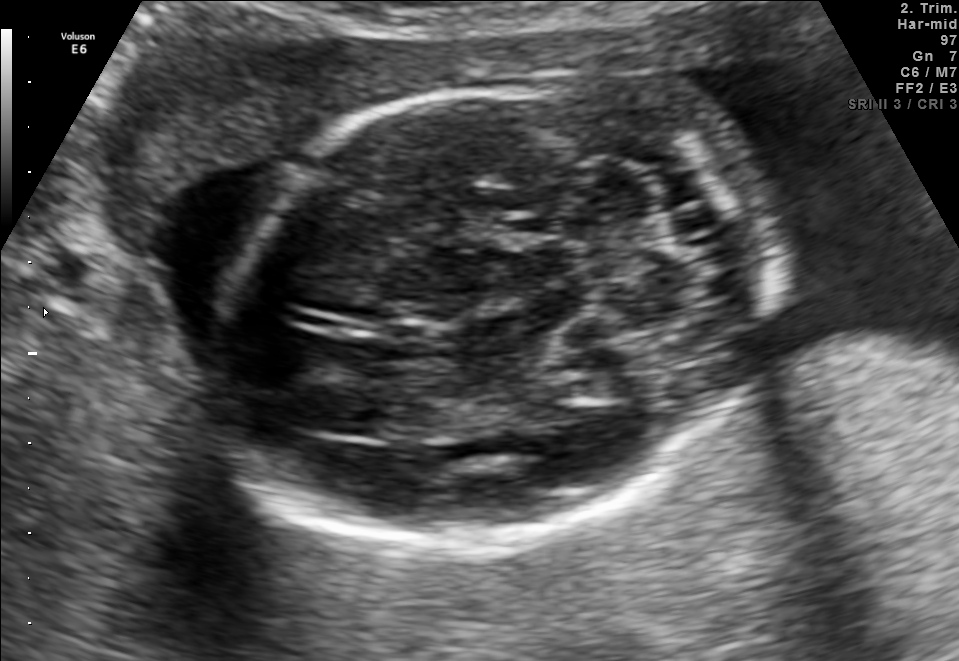
Fetal brain, trans-cerebellum plane. Where is the fetal head?

Head bounding box: [205,76,778,545]